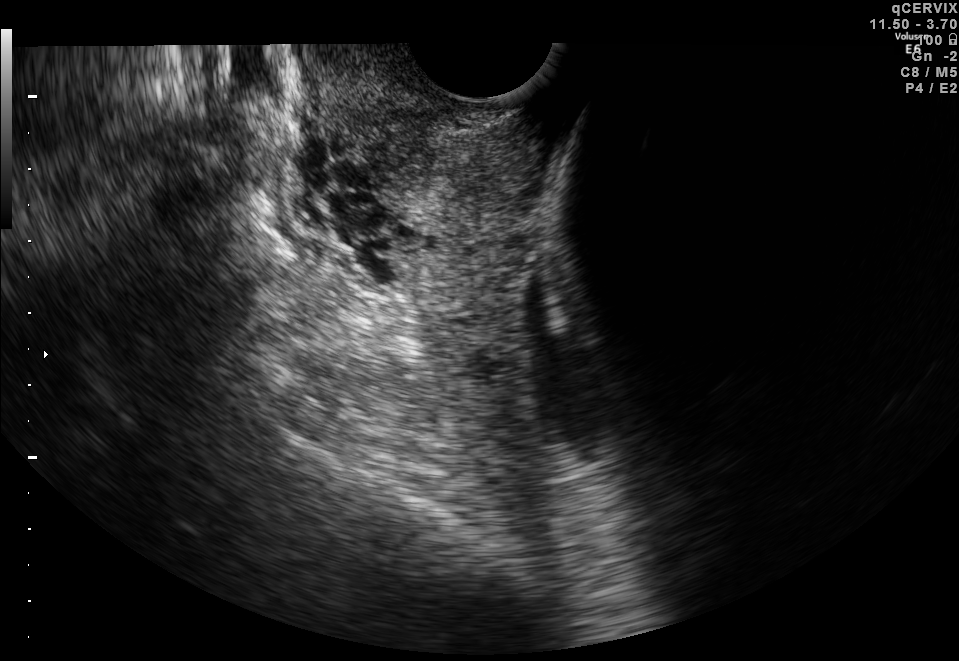
This is a 2D ultrasound frame. Does it show fetal abdomen, fetal brain, fetal femur, fetal thorax, maternal cervix, or other? If it's fetal brain and one of the three standard brain planes (trans-thalamic, trans-cerebellum, trans-ventricular), name which.

Maternal cervix